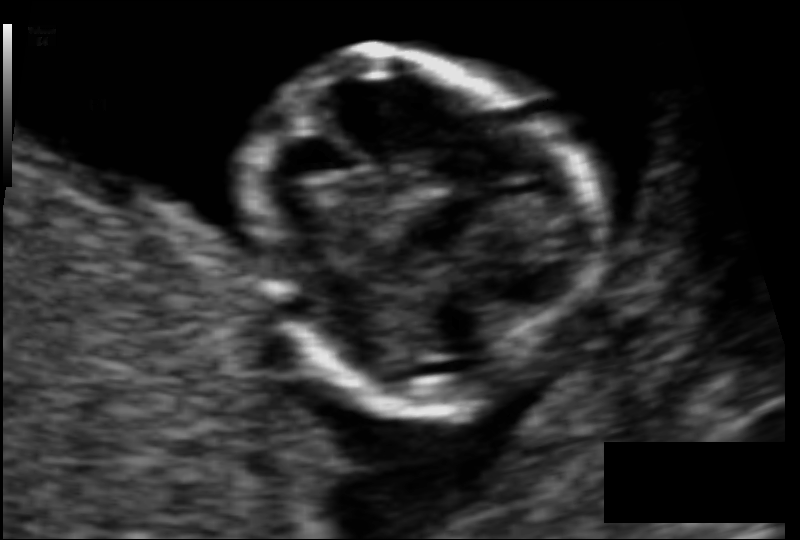
Fetal head ultrasound. Image width: 54.6 mm. Give [x1,y1,x2,y2] bounding boxes for each visible structure among: fetal head, CSP, LV.

Head: [239,59,582,398]